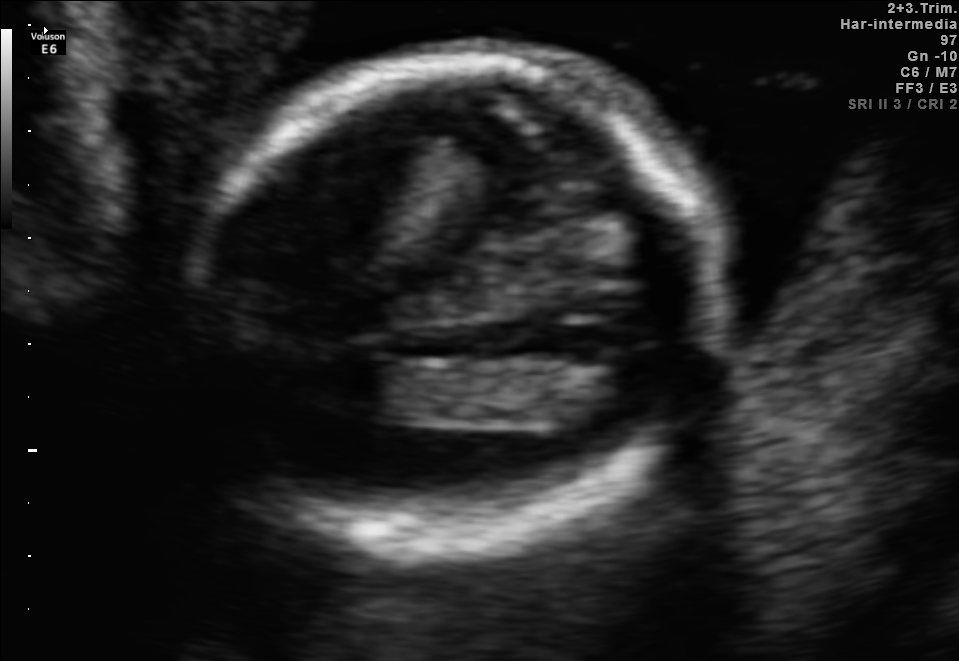
Which standard ultrasound plane is shown: fetal abdomen, fetal brain, fetal femur, fetal thorax, maternal cervix, or other? If it's fetal brain and one of the three standard brain planes (trans-thalamic, trans-cerebellum, trans-ventricular), name which.

Fetal brain (trans-thalamic plane)